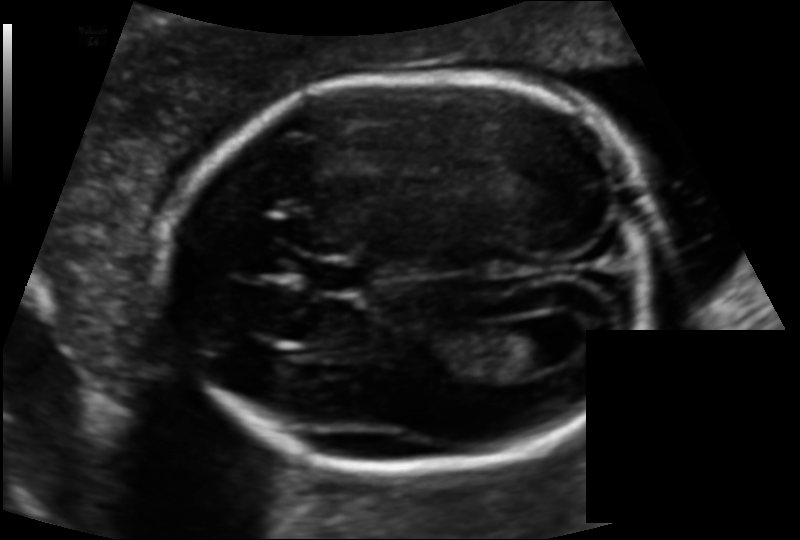
What is the fetal head circumference? Image width is 95.5 mm.

171.9 mm